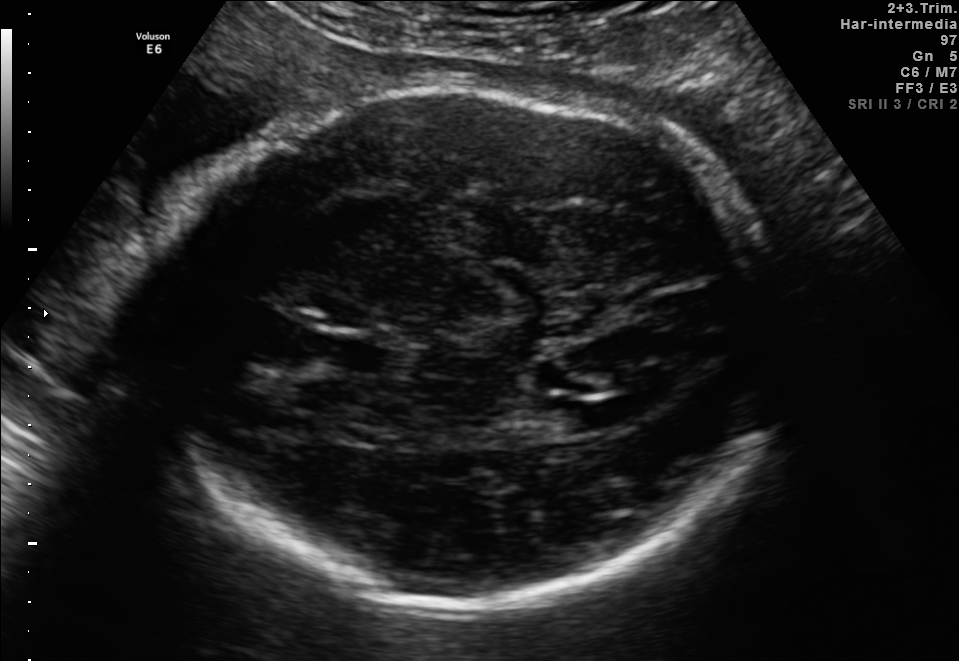
Identify the standard plane in this ultrasound image: fetal abdomen, fetal brain, fetal femur, fetal thorax, maternal cervix, or other. If it's fetal brain and one of the three standard brain planes (trans-thalamic, trans-cerebellum, trans-ventricular), name which.

Fetal brain (trans-ventricular plane)